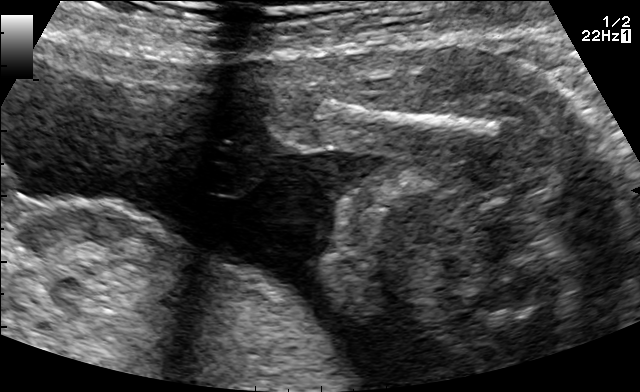
This is a 2D ultrasound frame. Does it show fetal abdomen, fetal brain, fetal femur, fetal thorax, maternal cervix, or other? If it's fetal brain and one of the three standard brain planes (trans-thalamic, trans-cerebellum, trans-ventricular), name which.

Fetal femur